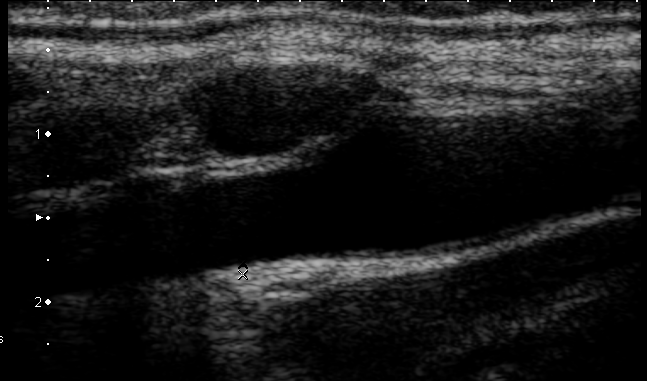
Classify this ultrasound image as one of these — fetal abdomen, fetal brain, fetal femur, fetal thorax, maternal cervix, or other. If it's fetal brain and one of the three standard brain planes (trans-thalamic, trans-cerebellum, trans-ventricular), name which.

Other